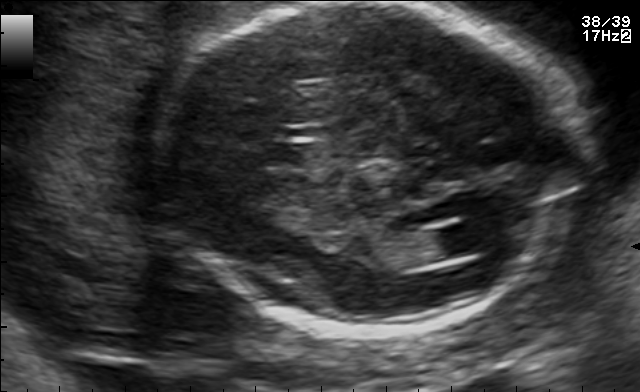
Fetal brain, trans-ventricular plane. Where is the fetal head?

Head bounding box: [152,2,583,336]